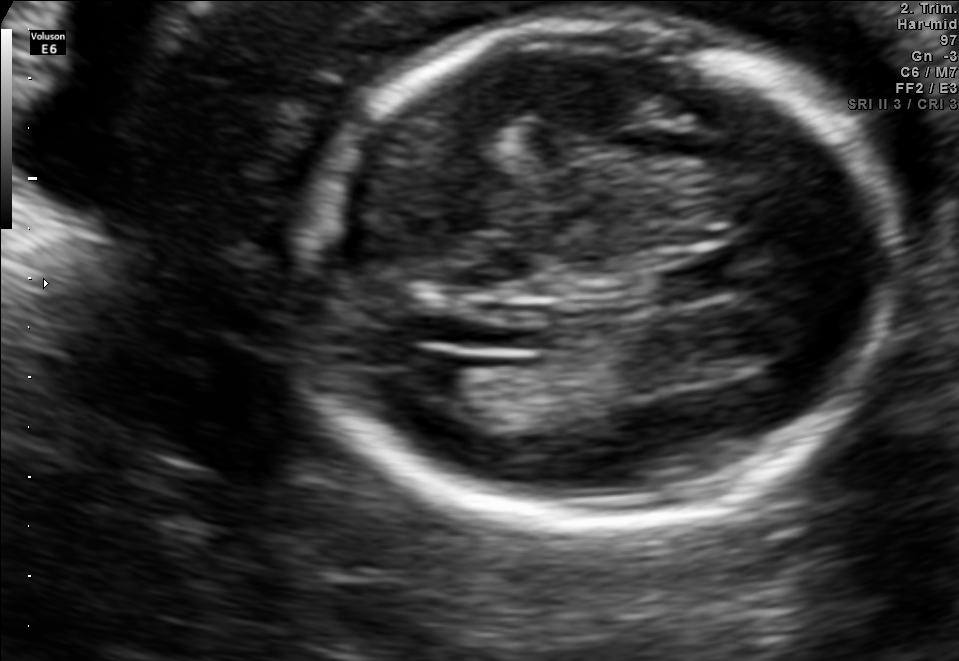
In this fetal brain, trans-ventricular plane, give the bounding box of the fetal head.

[285,10,914,539]